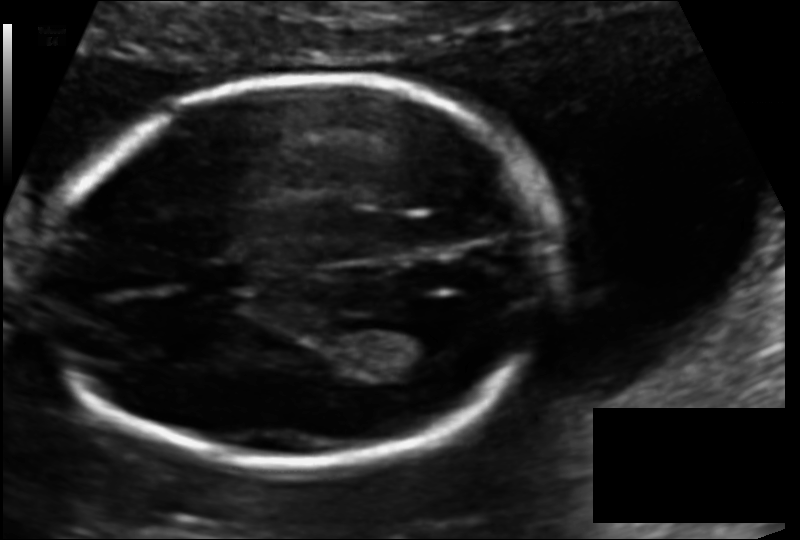
Fetal head ultrasound. Image width: 90.5 mm. Locate the fetal head.

Head: [53,79,549,466]